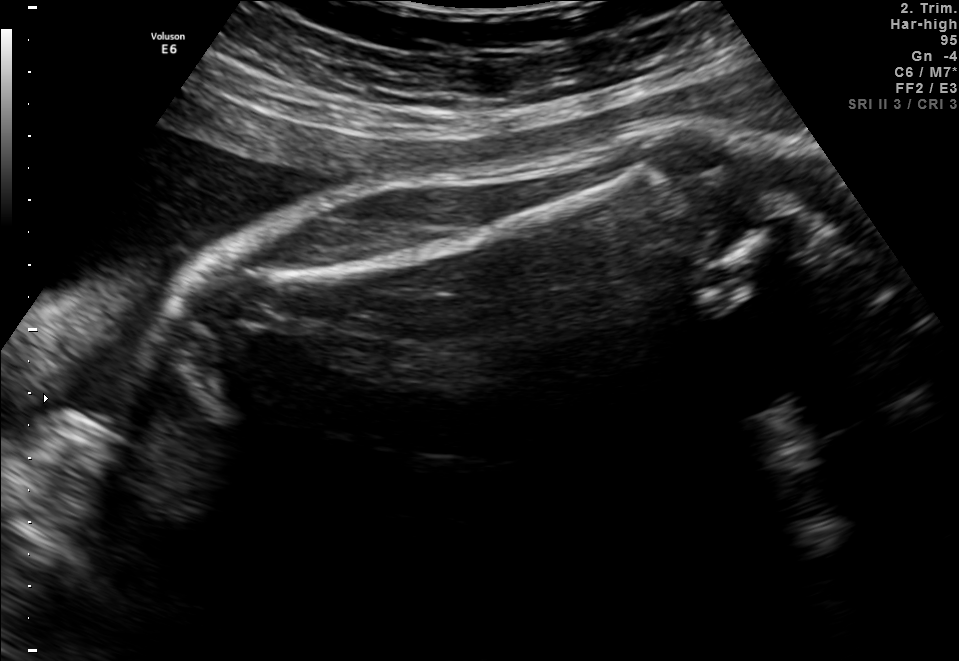
This is a 2D ultrasound frame. Does it show fetal abdomen, fetal brain, fetal femur, fetal thorax, maternal cervix, or other? If it's fetal brain and one of the three standard brain planes (trans-thalamic, trans-cerebellum, trans-ventricular), name which.

Fetal femur